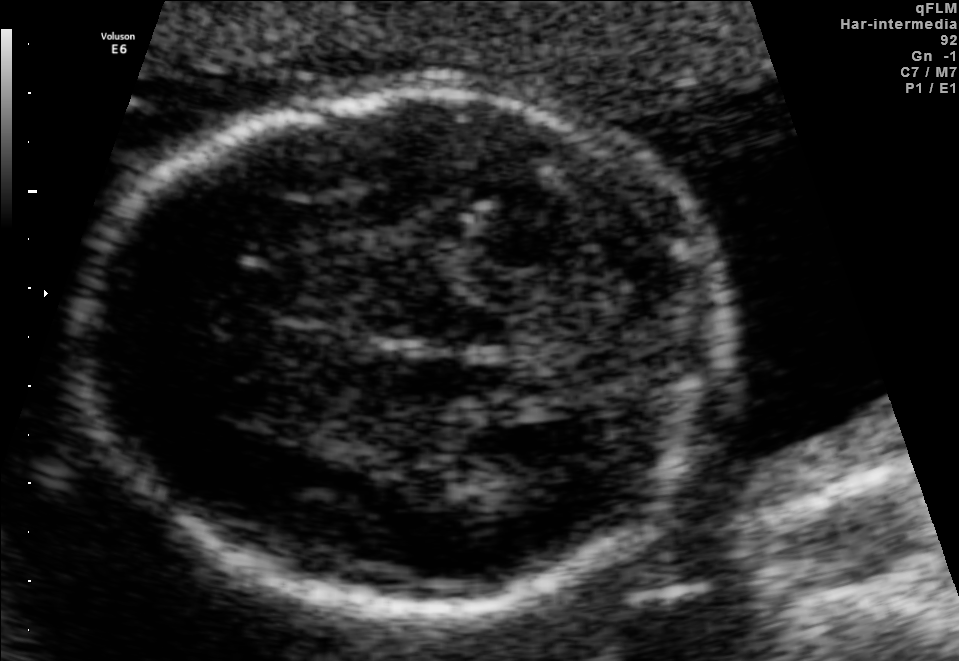
In this fetal brain, trans-thalamic plane, give the bounding box of the fetal head.

[77,91,740,604]